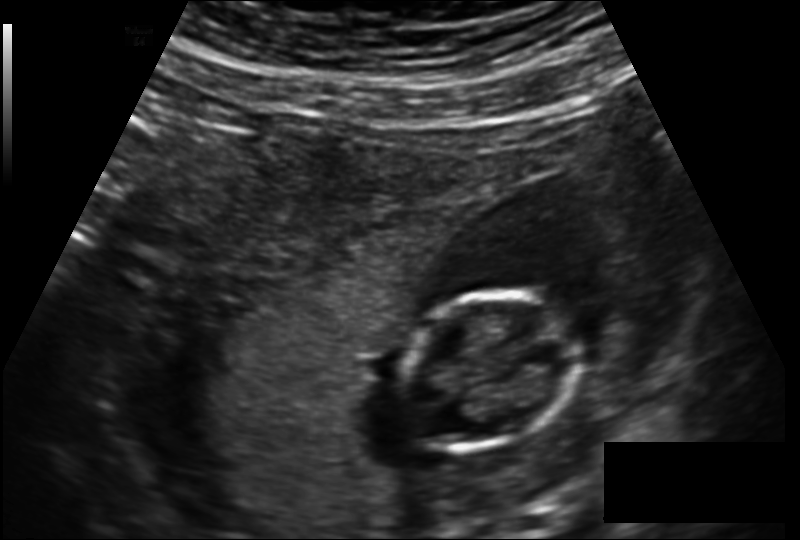
From this fetal ultrasound, estimate the head circumference (image width 128.2 mm).

Head circumference: 89.8 mm.